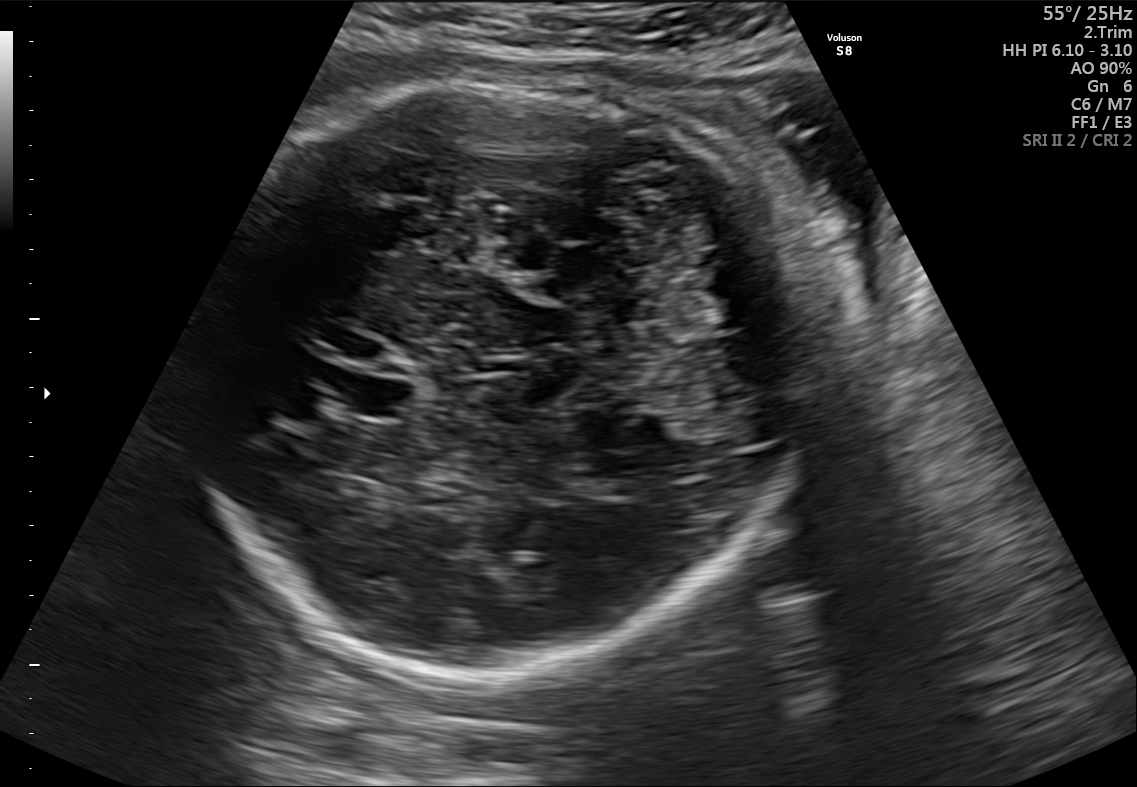
In this fetal brain, trans-cerebellum plane, give bounding boxes for the head outline, cavum septum pellucidum (CSP), and lateral ventricle (LV), where visible.

Head: [204,74,796,670]